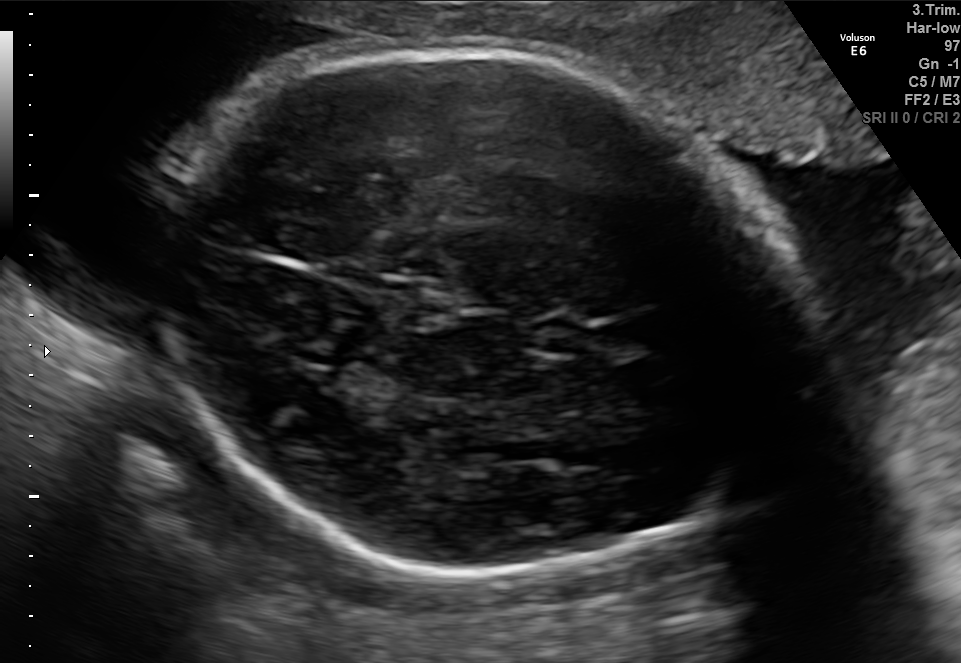
Fetal brain, trans-thalamic plane. Locate the fetal head and, if visible, the cavum septum pellucidum (CSP) and lateral ventricle (LV). Give bounding boxes as [x1,y1,x2,y2].

Head: [153,49,804,578]